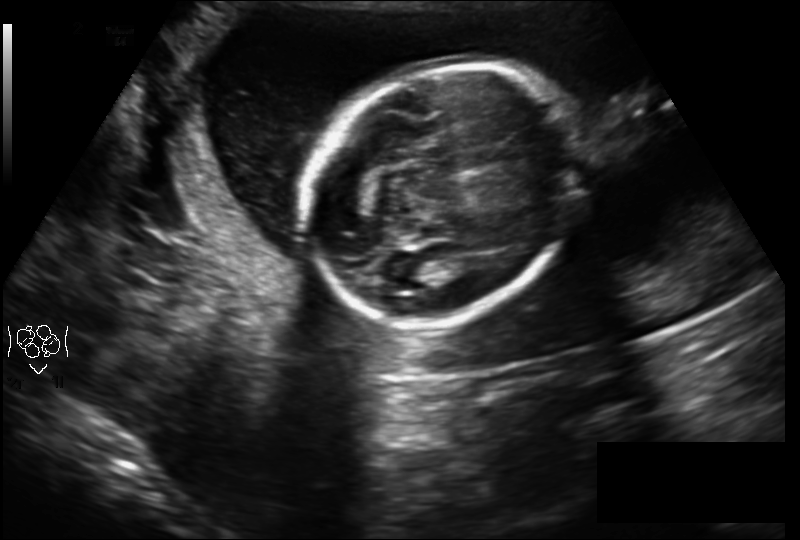
Fetal head ultrasound. Image width: 167.6 mm. Locate the fetal head.

Head: [306,64,582,321]